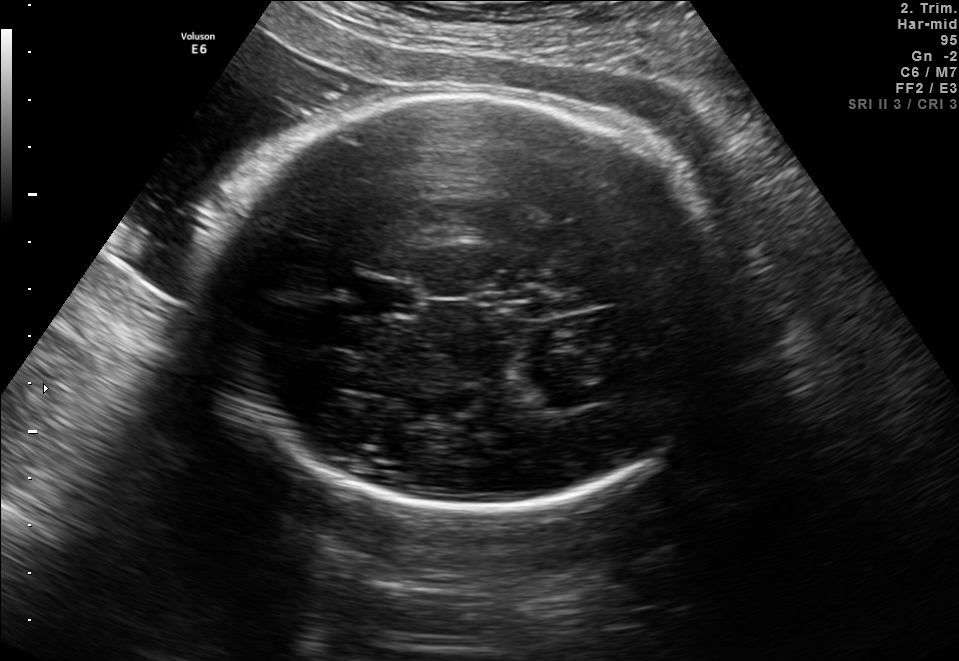
In this fetal brain, trans-thalamic plane, give the bounding box of the lateral ventricle.

[528,380,608,415]